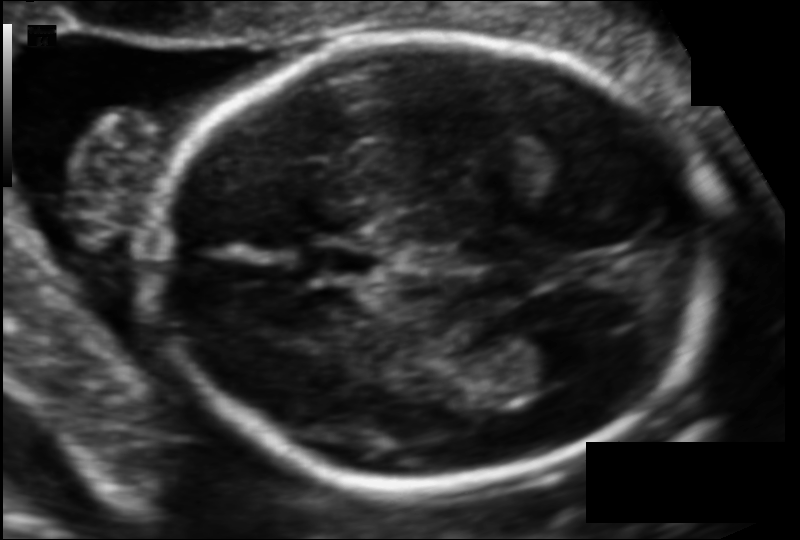
Fetal head ultrasound. Image width: 81.4 mm. Where is the fetal head?

Head bounding box: [153,34,714,488]